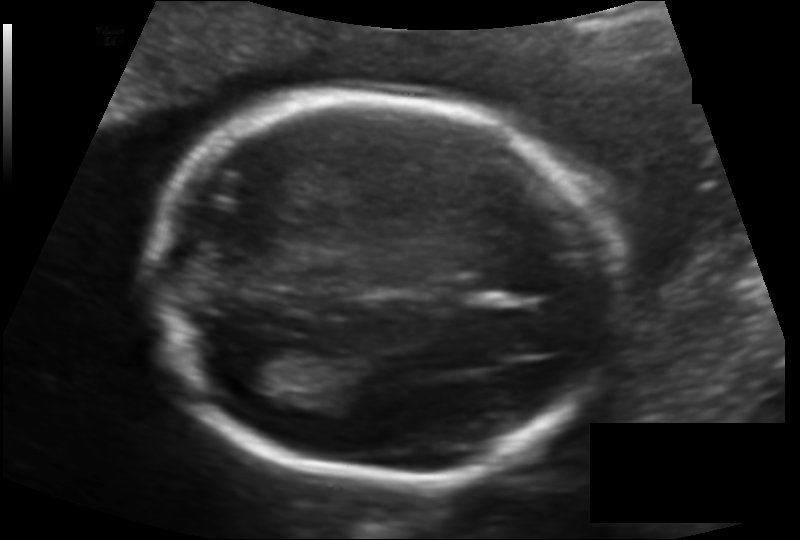
In this fetal head ultrasound, give bounding boxes for the head outline, cavum septum pellucidum (CSP), and lateral ventricle (LV), where visible. Image width: 102.7 mm.

Head: [152,95,616,480]
Lateral ventricle: [231,338,321,403]